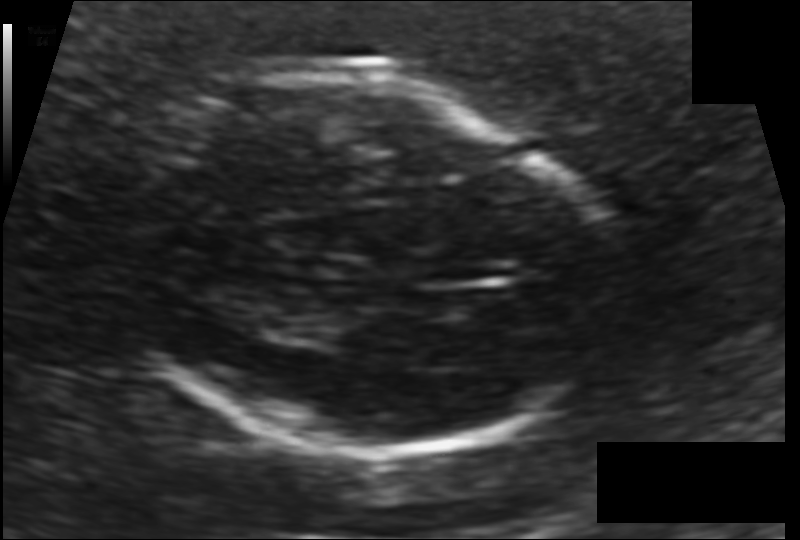
Estimate the fetal head circumference from this 2D ultrasound. Image width: 105.5 mm.

Head circumference: 180.0 mm.